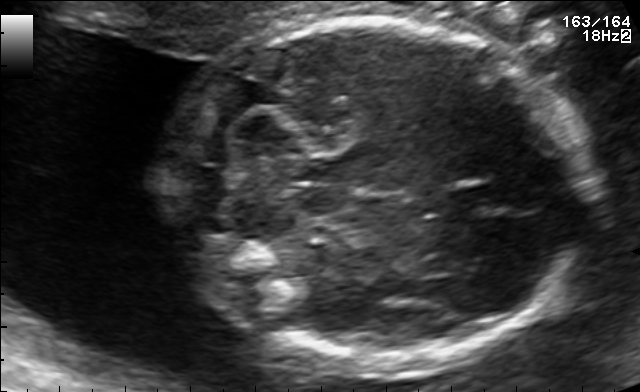
Fetal brain, trans-cerebellum plane. Where is the fetal head?

Head bounding box: [170,17,589,370]